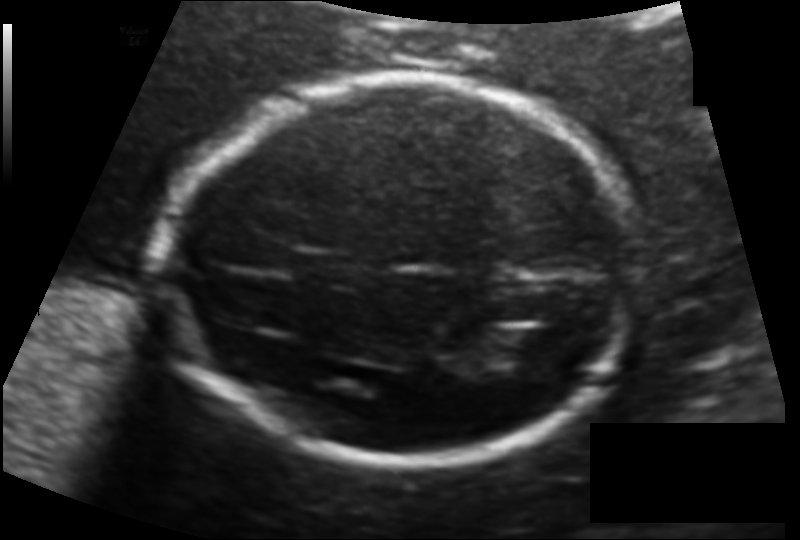
From this fetal ultrasound, estimate the head circumference (image width 98.0 mm).

Head circumference: 171.9 mm.